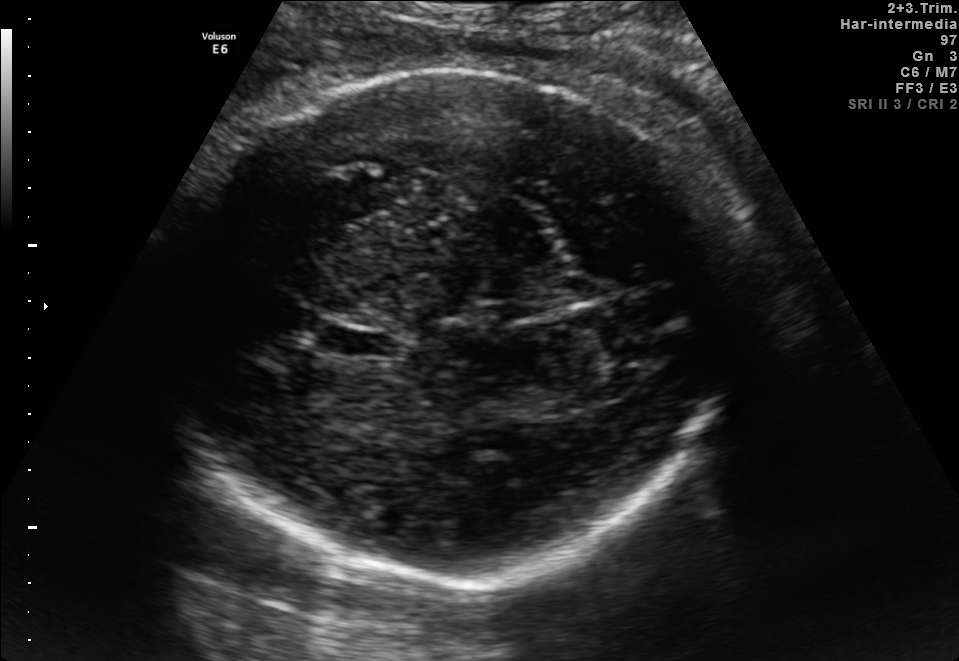
In this fetal brain, trans-thalamic plane, give bounding boxes for the head outline, cavum septum pellucidum (CSP), and lateral ventricle (LV), where visible.

Head: [163,66,738,581]
CSP: [331,325,404,361]